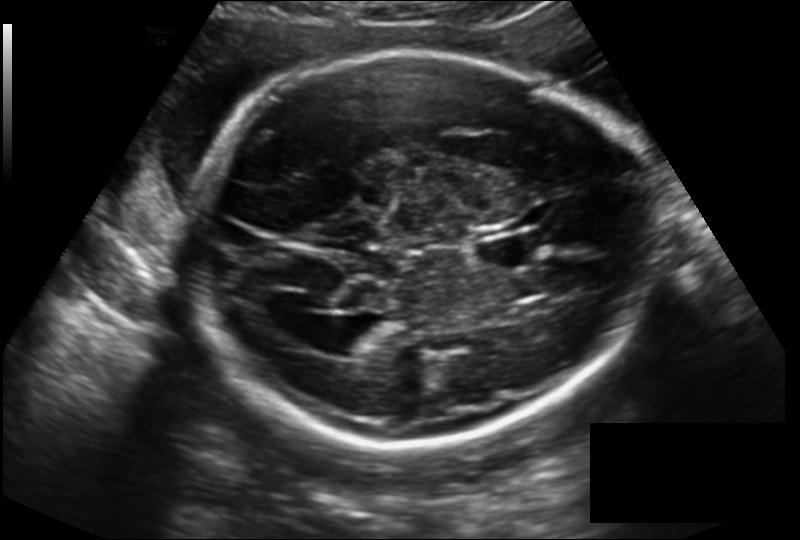
Fetal head ultrasound. Image width: 155.0 mm. Locate the fetal head.

Head: [187,51,648,446]